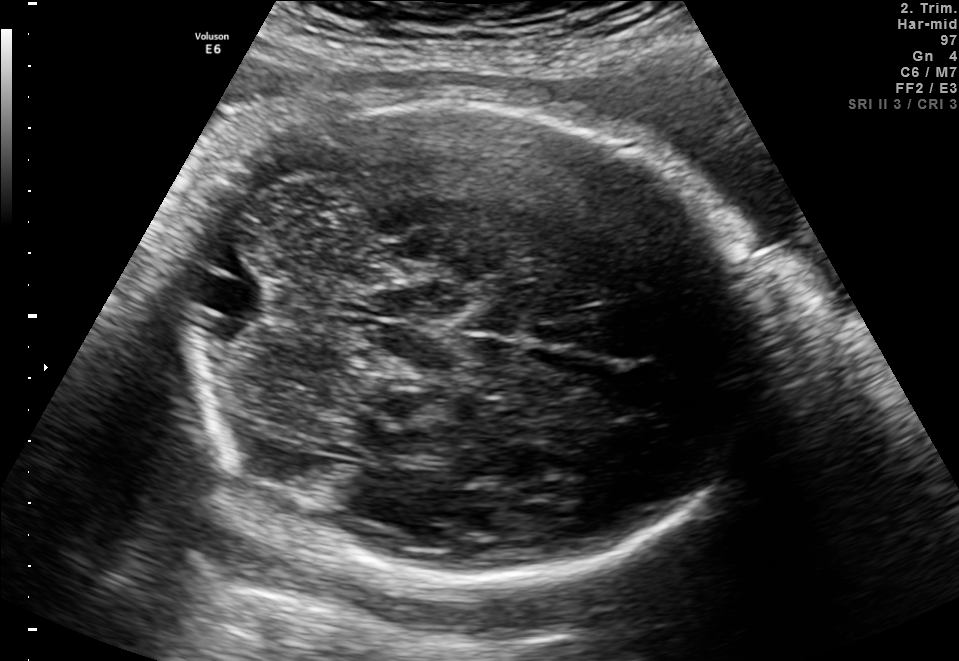
Identify the standard plane in this ultrasound image: fetal abdomen, fetal brain, fetal femur, fetal thorax, maternal cervix, or other. If it's fetal brain and one of the three standard brain planes (trans-thalamic, trans-cerebellum, trans-ventricular), name which.

Fetal brain (trans-cerebellum plane)